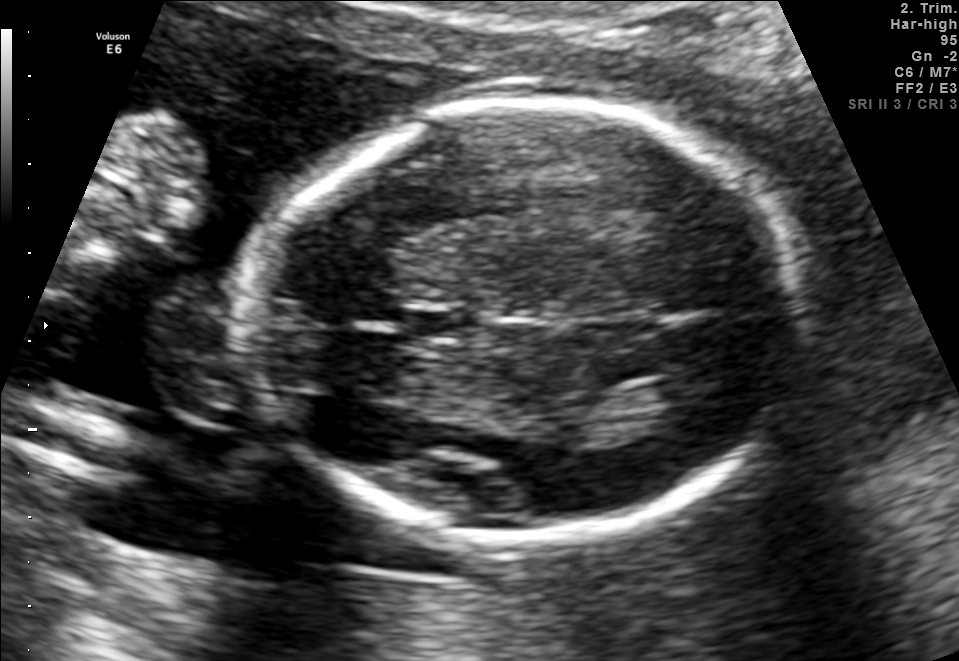
Fetal brain, trans-thalamic plane. Locate the fetal head.

Head: [242,105,797,542]